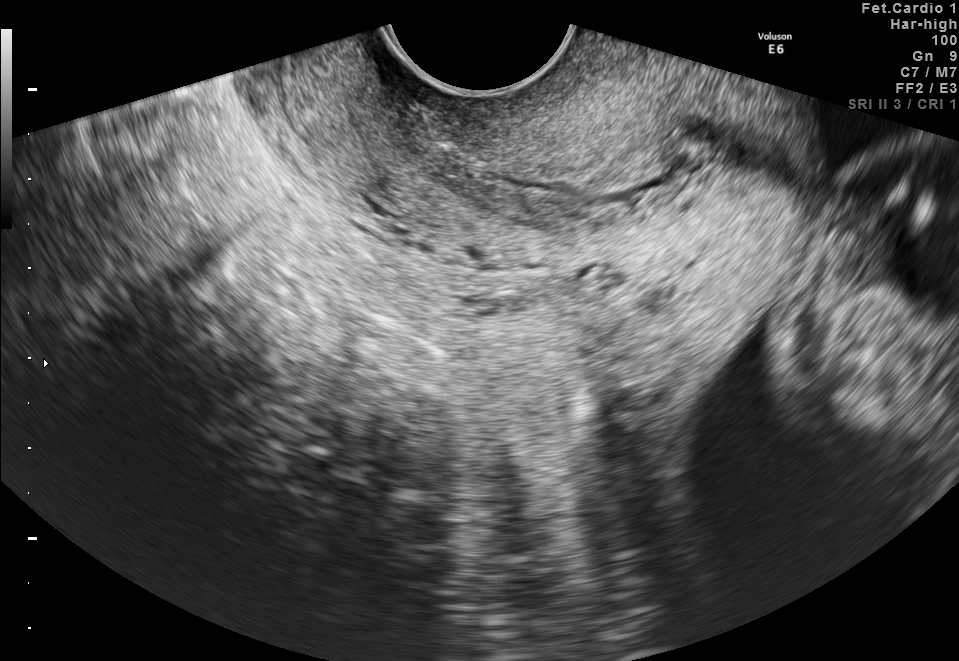
Classify this ultrasound image as one of these — fetal abdomen, fetal brain, fetal femur, fetal thorax, maternal cervix, or other. If it's fetal brain and one of the three standard brain planes (trans-thalamic, trans-cerebellum, trans-ventricular), name which.

Maternal cervix